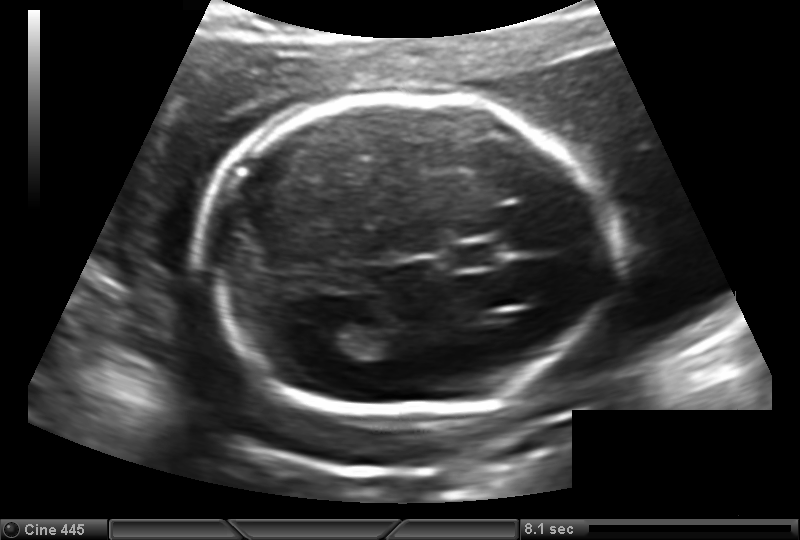
Fetal head ultrasound. Image width: 119.4 mm. Locate the fetal head.

Head: [208,94,607,415]